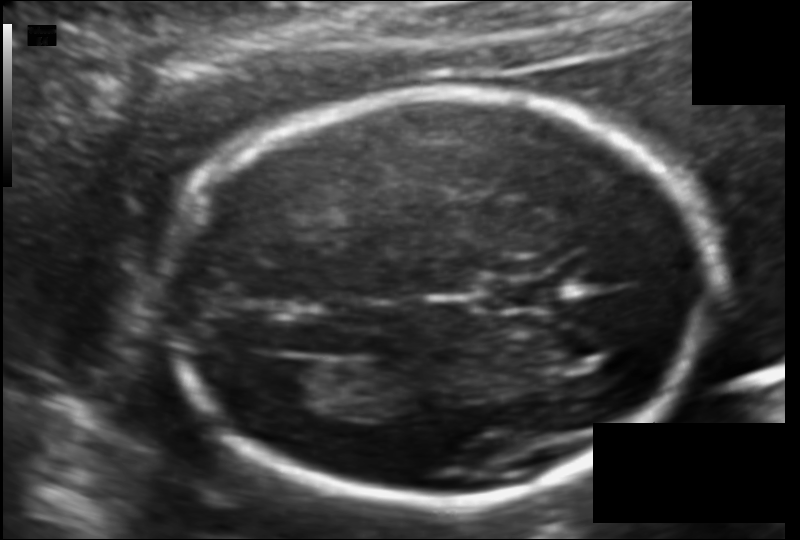
Fetal head ultrasound. Image width: 88.5 mm. Where is the cavum septum pellucidum?

CSP bounding box: [482,278,553,310]